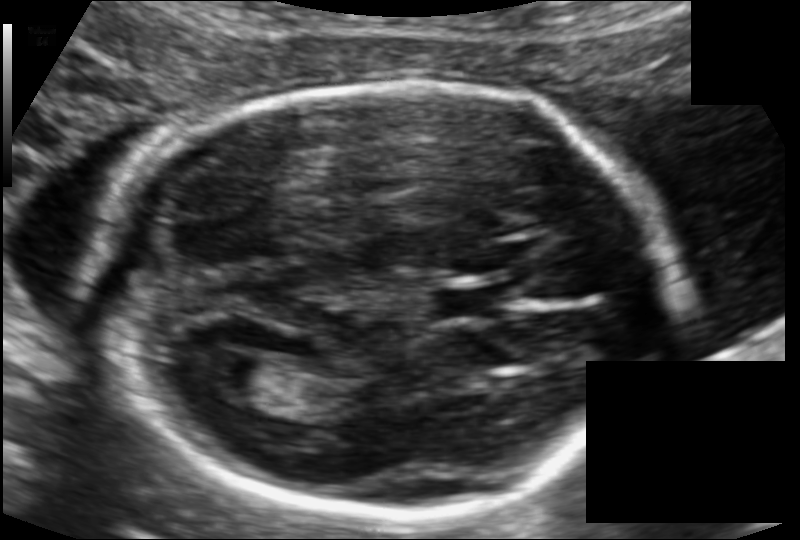
In this fetal head ultrasound, give the bounding box of the fetal head. Image width: 87.3 mm.

[96,83,669,522]